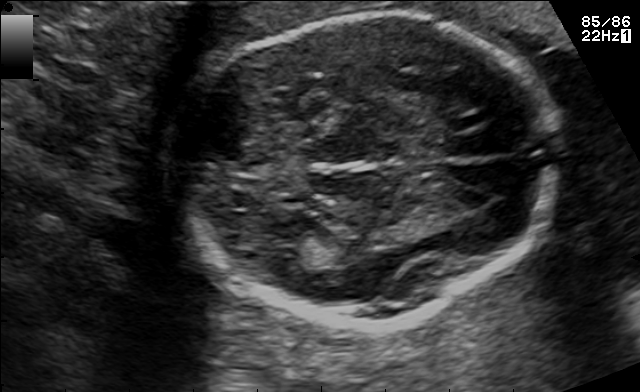
In this fetal brain, trans-thalamic plane, give the bounding box of the fetal head.

[176,12,562,327]